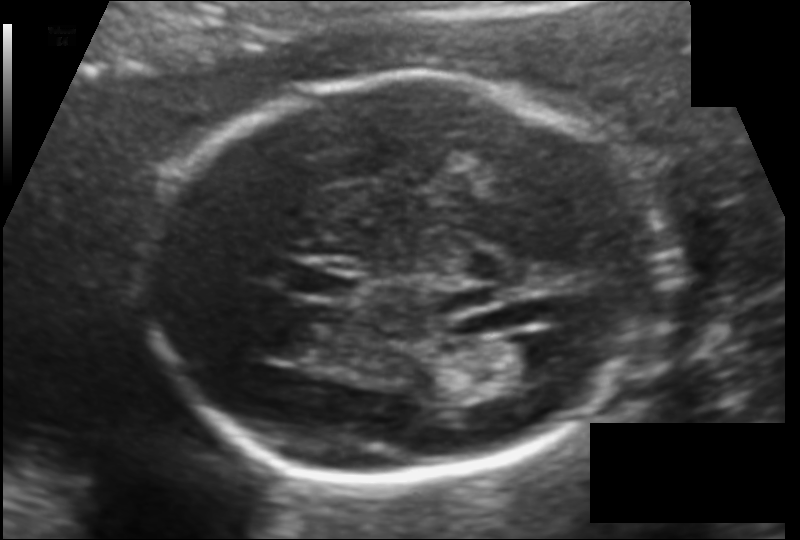
In this fetal head ultrasound, give the bounding box of the fetal head. Image width: 95.9 mm.

[153,74,664,481]